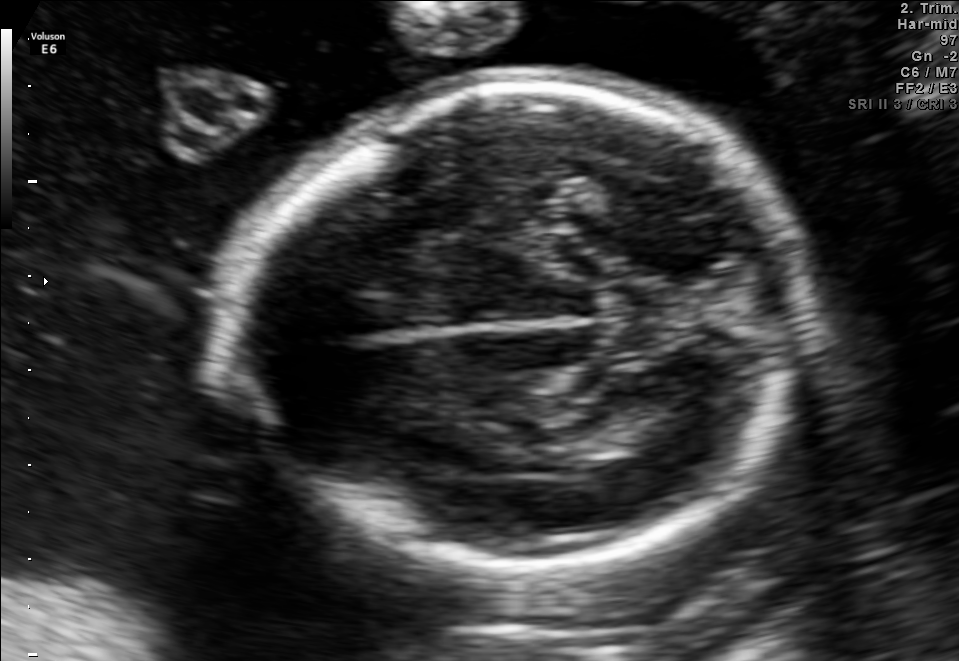
This is a 2D ultrasound frame. Does it show fetal abdomen, fetal brain, fetal femur, fetal thorax, maternal cervix, or other? If it's fetal brain and one of the three standard brain planes (trans-thalamic, trans-cerebellum, trans-ventricular), name which.

Fetal brain (trans-thalamic plane)